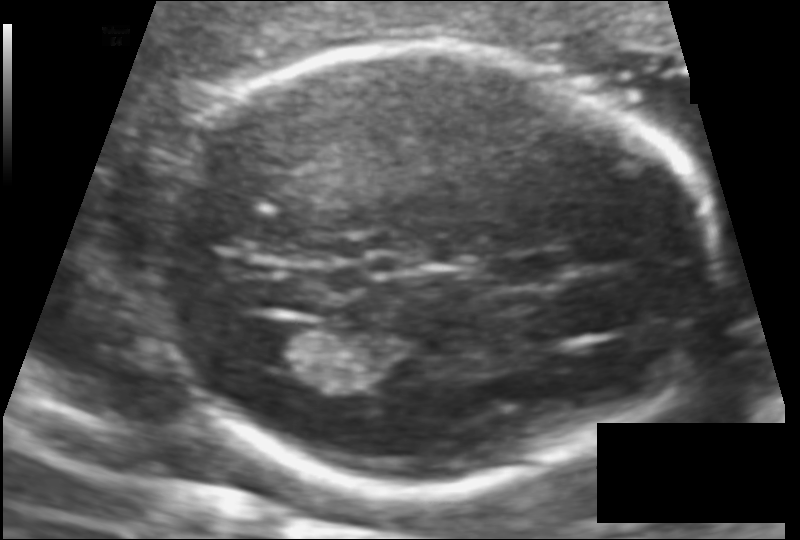
Estimate the fetal head circumference from this 2D ultrasound.

Head circumference: 173.7 mm (image width 84.7 mm).